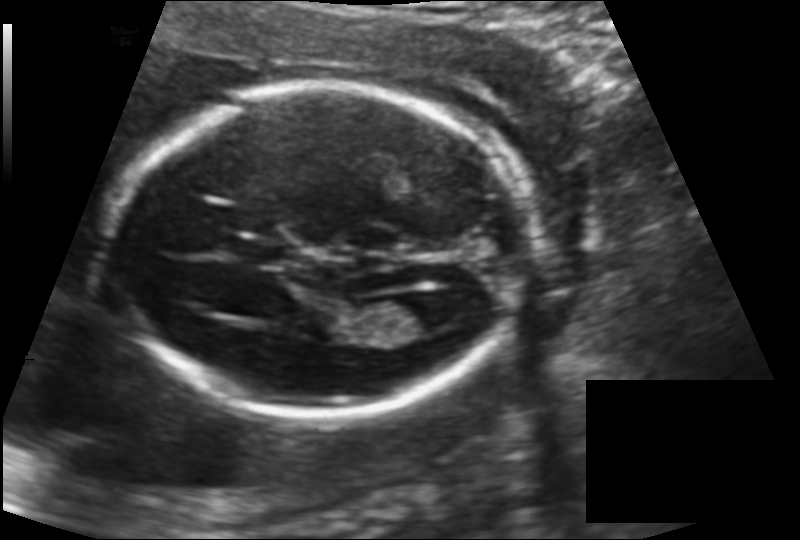
What is the fetal head circumference? Image width is 113.5 mm.

172.7 mm